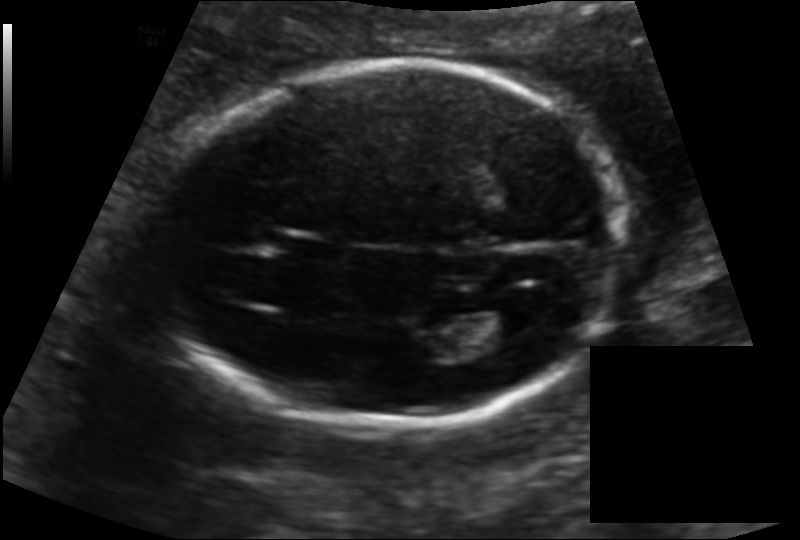
Fetal head ultrasound. Image width: 110.8 mm. Locate the cavum septum pellucidum.

CSP: [266,227,336,266]